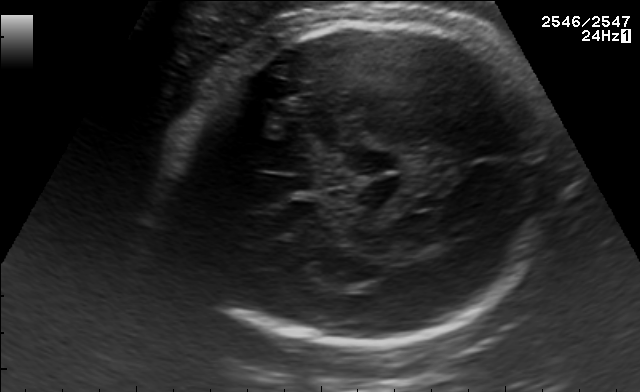
Fetal brain, trans-thalamic plane. Locate the fetal head and, if visible, the cavum septum pellucidum (CSP) and lateral ventricle (LV). Give bounding boxes as [x1,y1,x2,y2].

Head: [178,14,554,346]